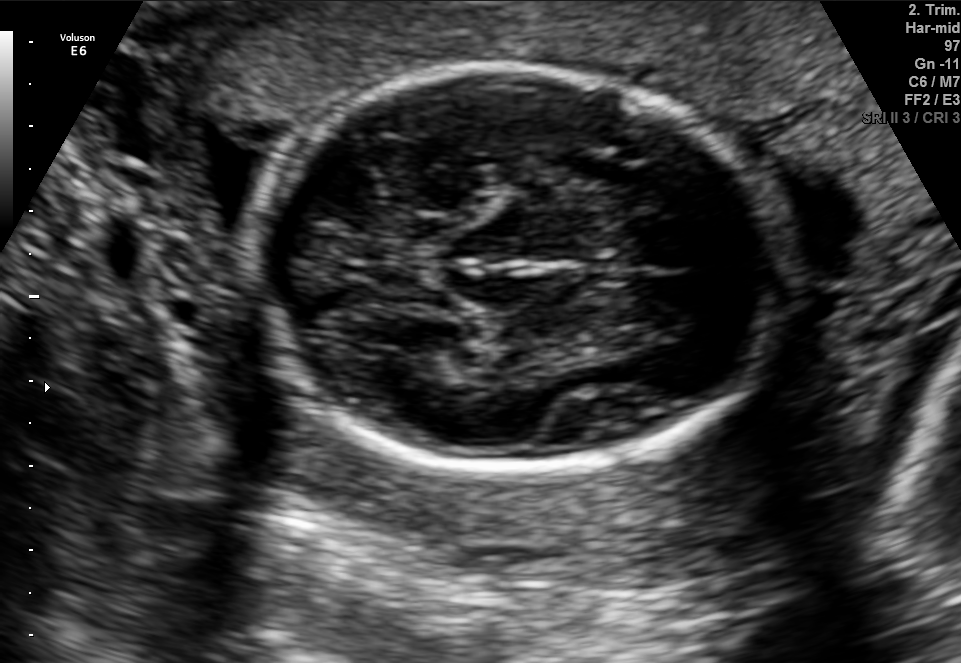
In this fetal brain, trans-thalamic plane, give the bounding box of the fetal head.

[259,69,791,469]